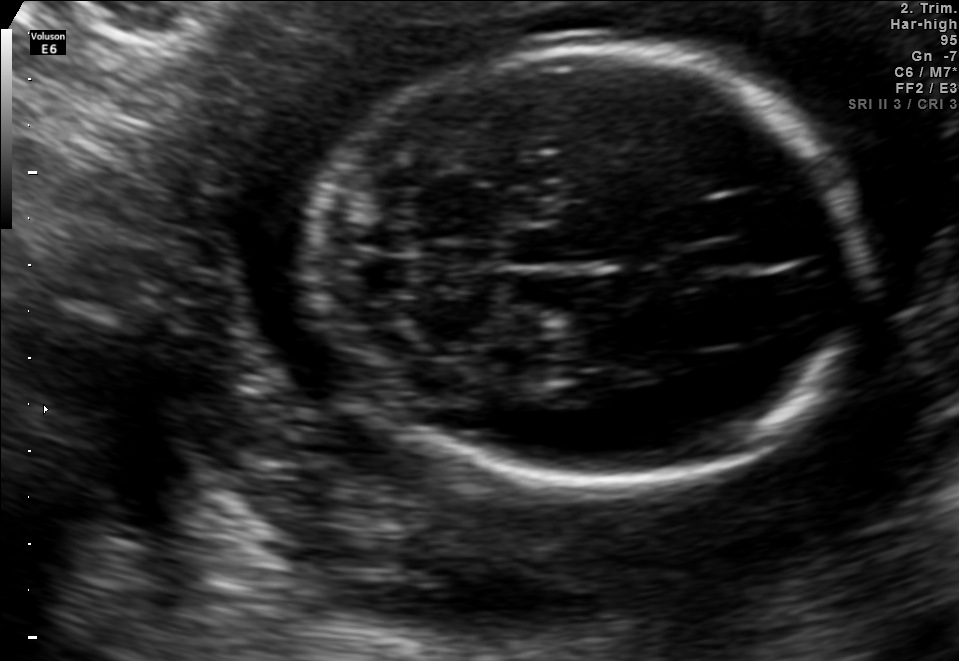
Fetal brain, trans-cerebellum plane. Where is the fetal head?

Head bounding box: [312,49,855,482]